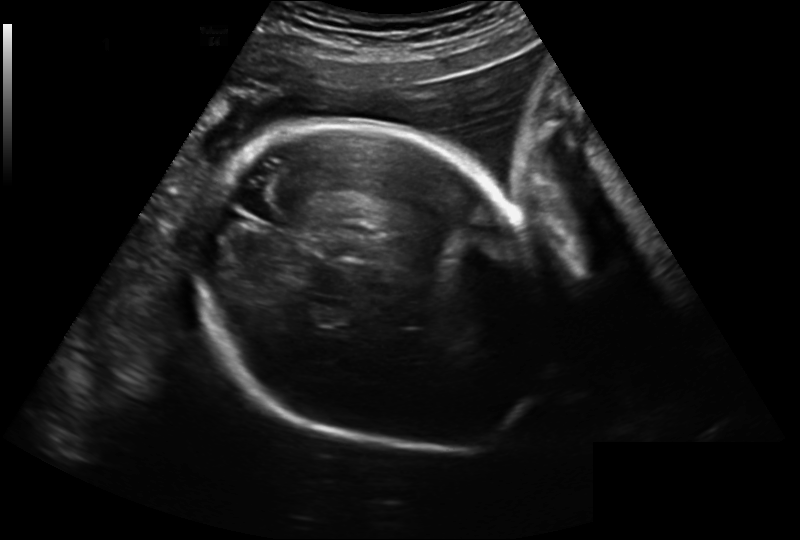
Fetal head ultrasound. Image width: 192.8 mm. Give [x1,y1,x2,y2] bounding boxes for each visible structure among: fetal head, CSP, LV.

Head: [199,119,552,453]